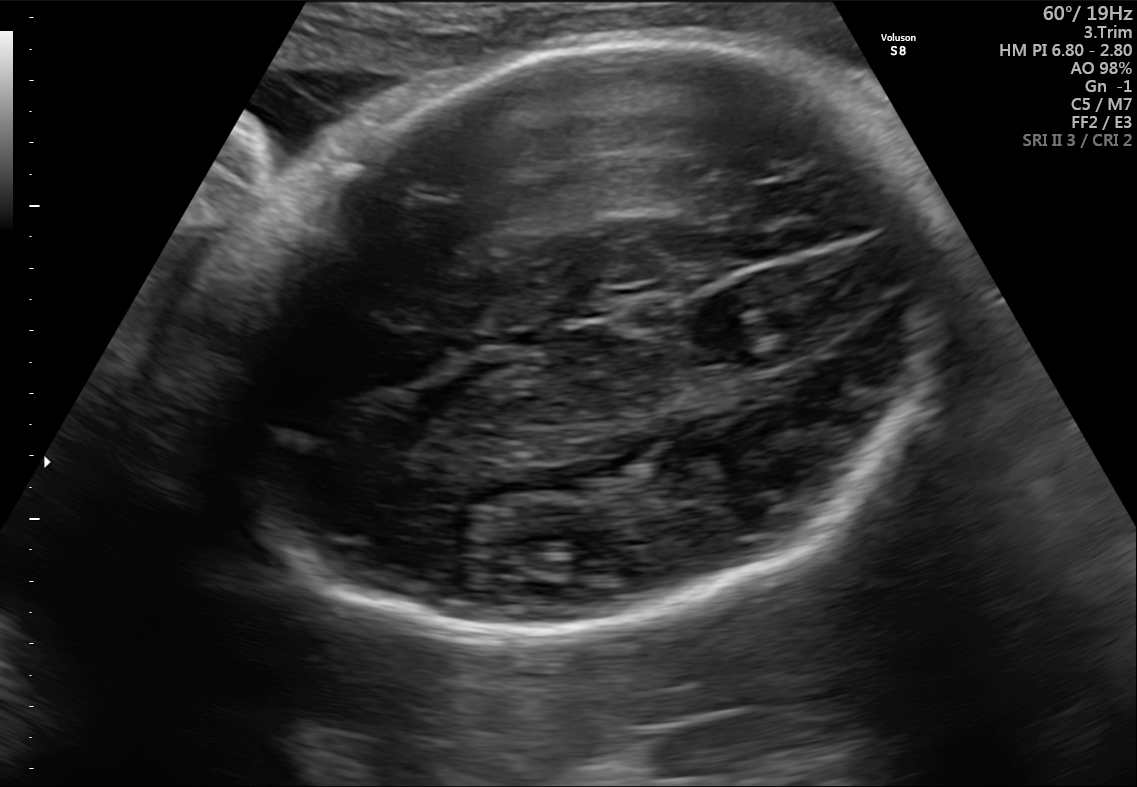
Identify the standard plane in this ultrasound image: fetal abdomen, fetal brain, fetal femur, fetal thorax, maternal cervix, or other. If it's fetal brain and one of the three standard brain planes (trans-thalamic, trans-cerebellum, trans-ventricular), name which.

Fetal brain (trans-thalamic plane)